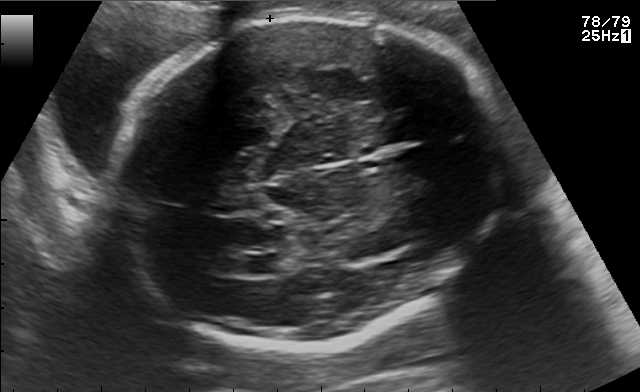
Fetal brain, trans-ventricular plane. Locate the fetal head.

Head: [113,13,518,354]